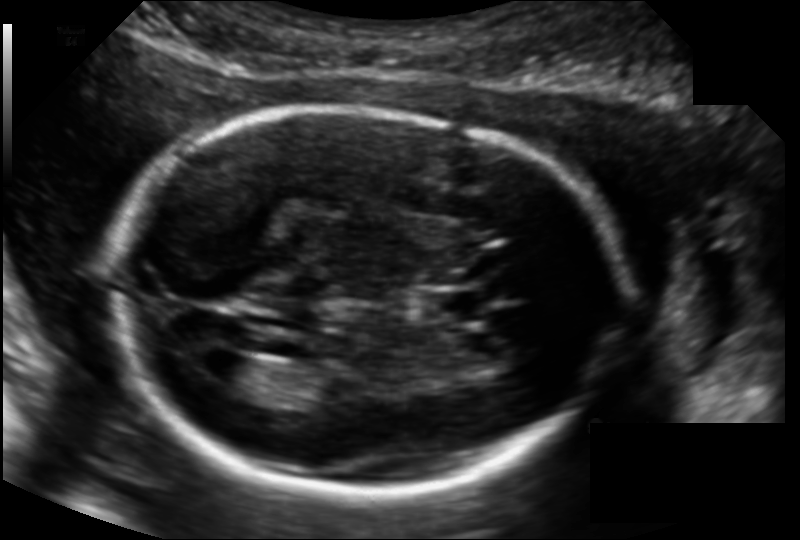
Fetal head ultrasound. Image width: 107.7 mm. Give [x1,y1,x2,y2] bounding boxes for each visible structure among: fetal head, CSP, LV.

Head: [108,108,617,493]
CSP: [423,291,482,321]
Lateral ventricle: [194,343,267,397]